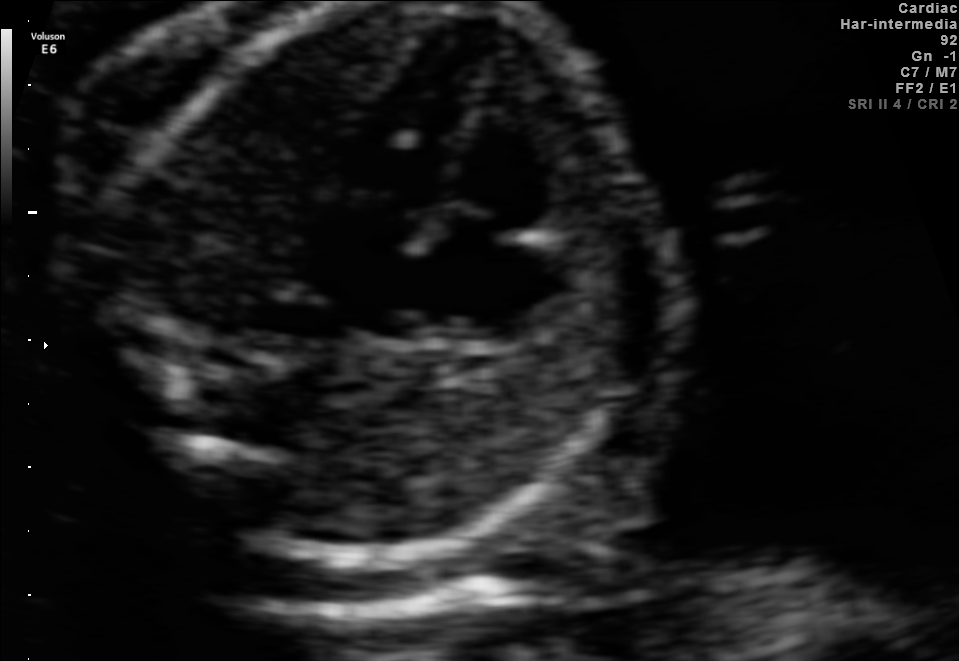
Classify this ultrasound image as one of these — fetal abdomen, fetal brain, fetal femur, fetal thorax, maternal cervix, or other. If it's fetal brain and one of the three standard brain planes (trans-thalamic, trans-cerebellum, trans-ventricular), name which.

Fetal thorax